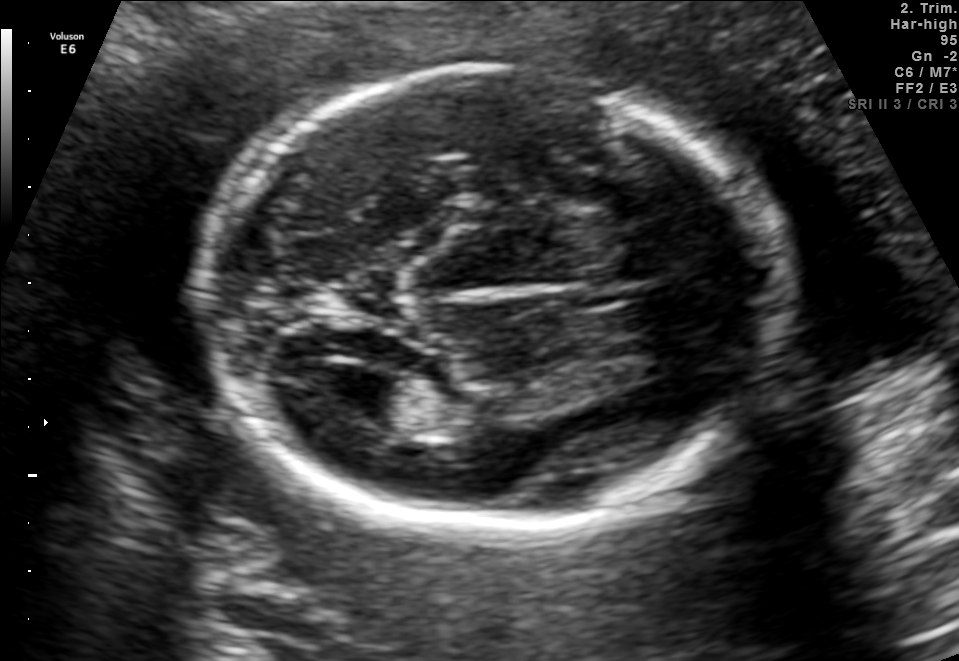
Fetal brain, trans-ventricular plane. Locate the fetal head and, if visible, the cavum septum pellucidum (CSP) and lateral ventricle (LV). Give bounding boxes as [x1,y1,x2,y2].

Head: [186,61,807,532]
CSP: [575,259,668,311]
Lateral ventricle: [314,361,409,430]